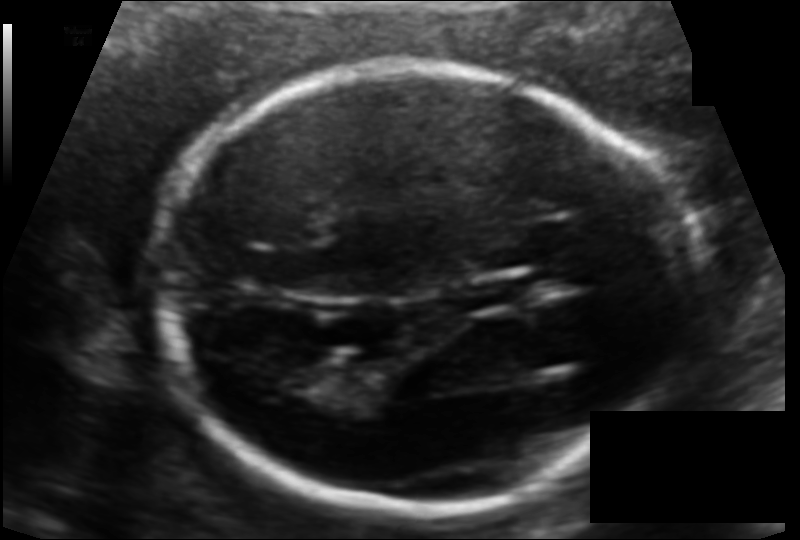
Fetal head ultrasound. Image width: 85.9 mm. Locate the fetal head.

Head: [159,60,686,508]